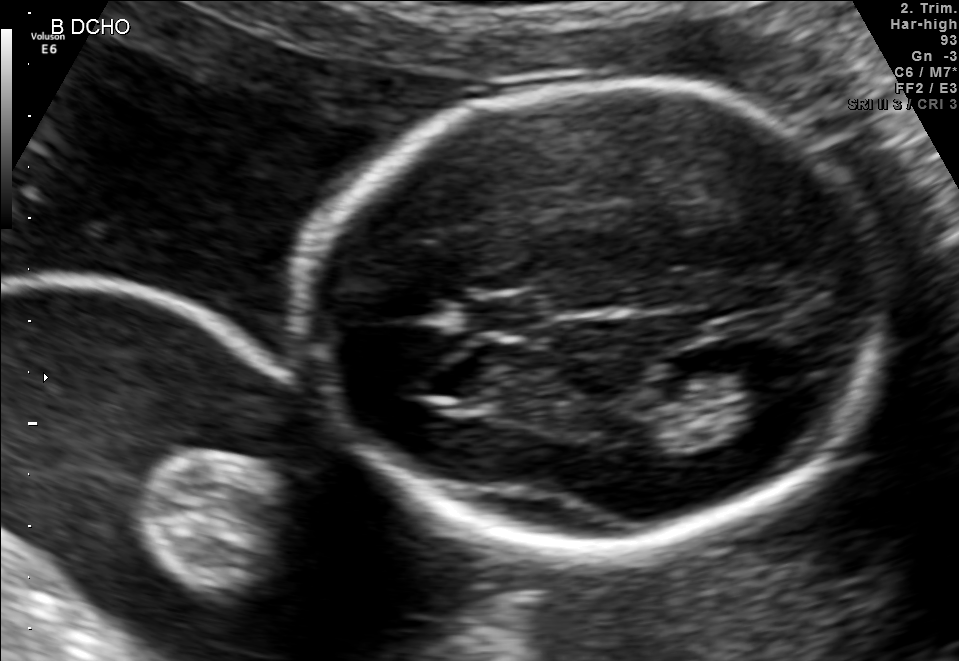
Fetal brain, trans-thalamic plane. Locate the cavum septum pellucidum.

CSP: [464,293,545,335]